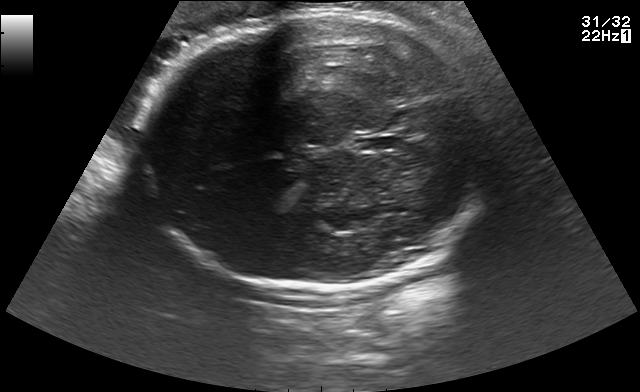
Fetal brain, trans-thalamic plane. Locate the fetal head and, if visible, the cavum septum pellucidum (CSP) and lateral ventricle (LV). Give bounding boxes as [x1,y1,x2,y2].

Head: [138,14,495,290]
CSP: [356,135,398,152]